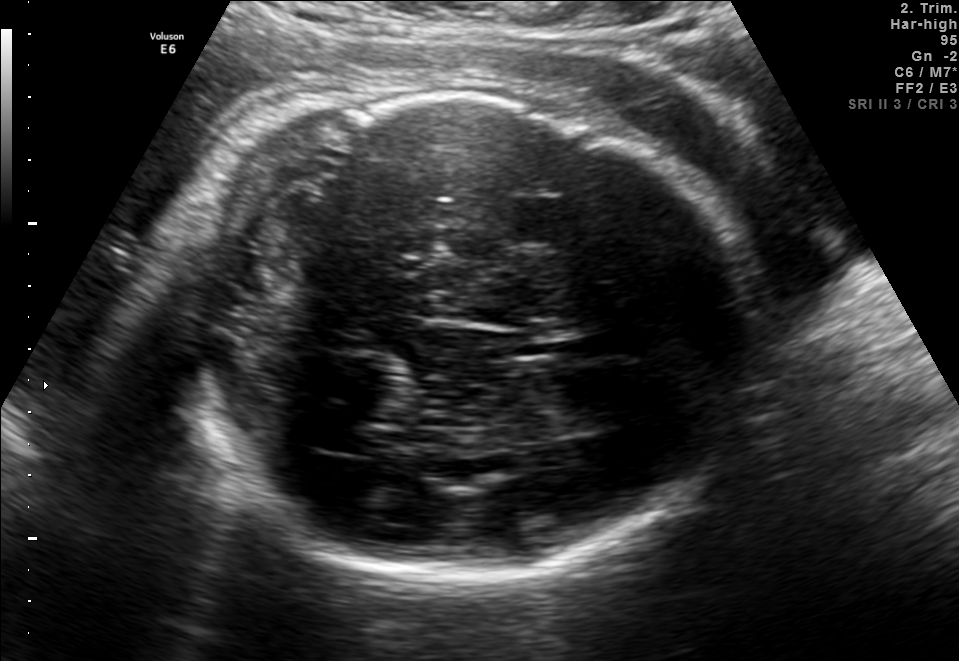
Fetal brain, trans-thalamic plane. Locate the fetal head.

Head: [147,93,768,576]